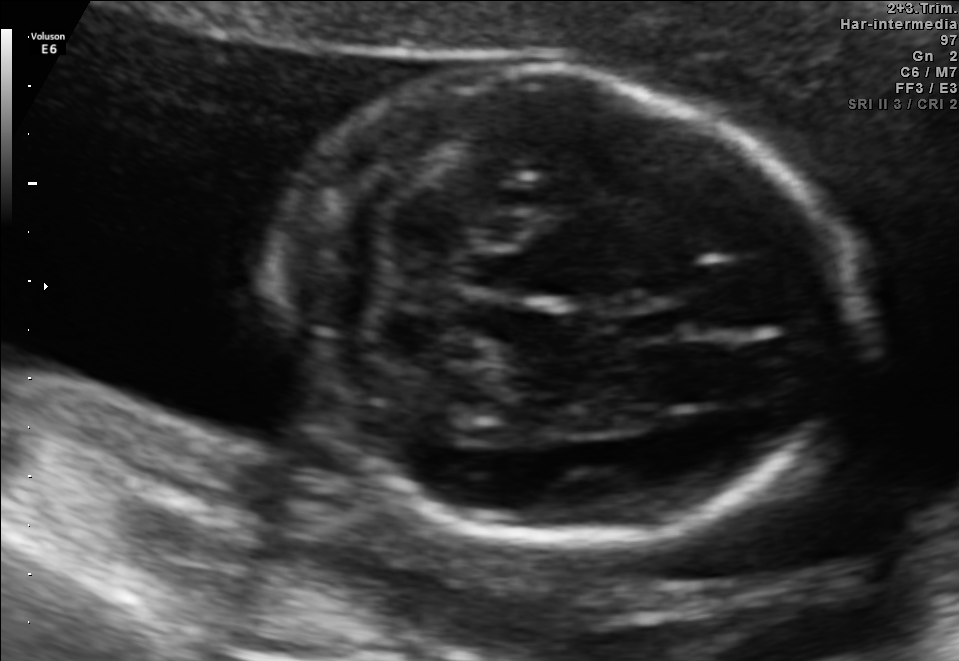
Classify this ultrasound image as one of these — fetal abdomen, fetal brain, fetal femur, fetal thorax, maternal cervix, or other. If it's fetal brain and one of the three standard brain planes (trans-thalamic, trans-cerebellum, trans-ventricular), name which.

Fetal brain (trans-cerebellum plane)